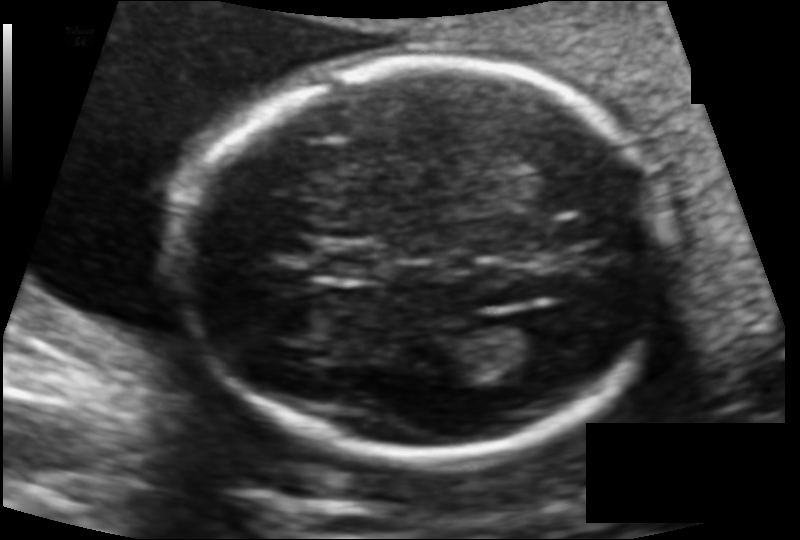
Fetal head ultrasound. Image width: 91.4 mm. Where is the fetal head?

Head bounding box: [184,60,671,461]